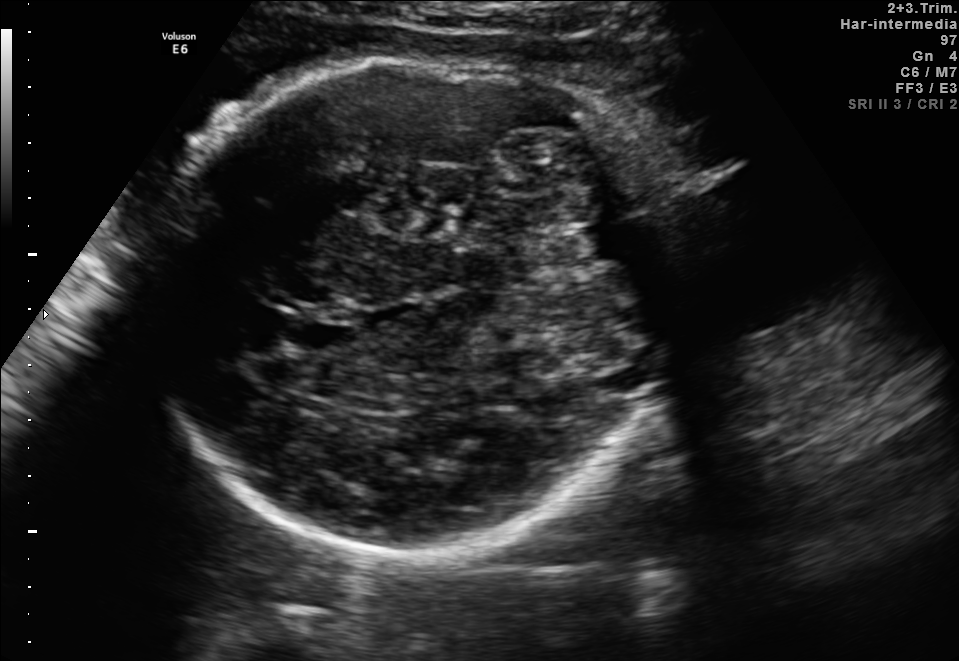
In this fetal brain, trans-thalamic plane, give the bounding box of the cavum septum pellucidum.

[288,314,357,350]